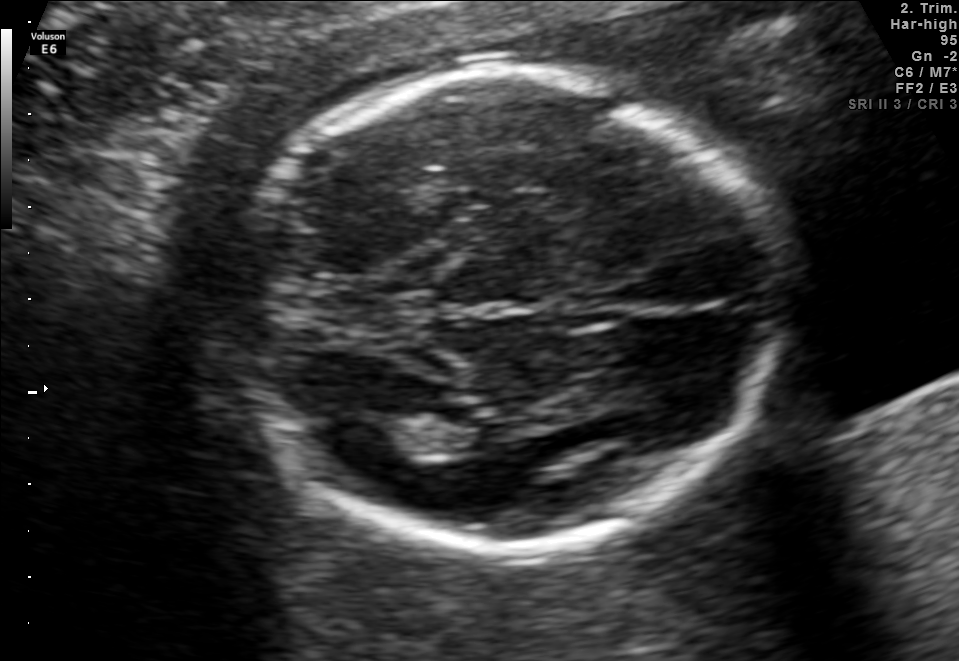
Fetal brain, trans-thalamic plane. Where is the lateral ventricle?

Lateral ventricle bounding box: [329,415,428,464]